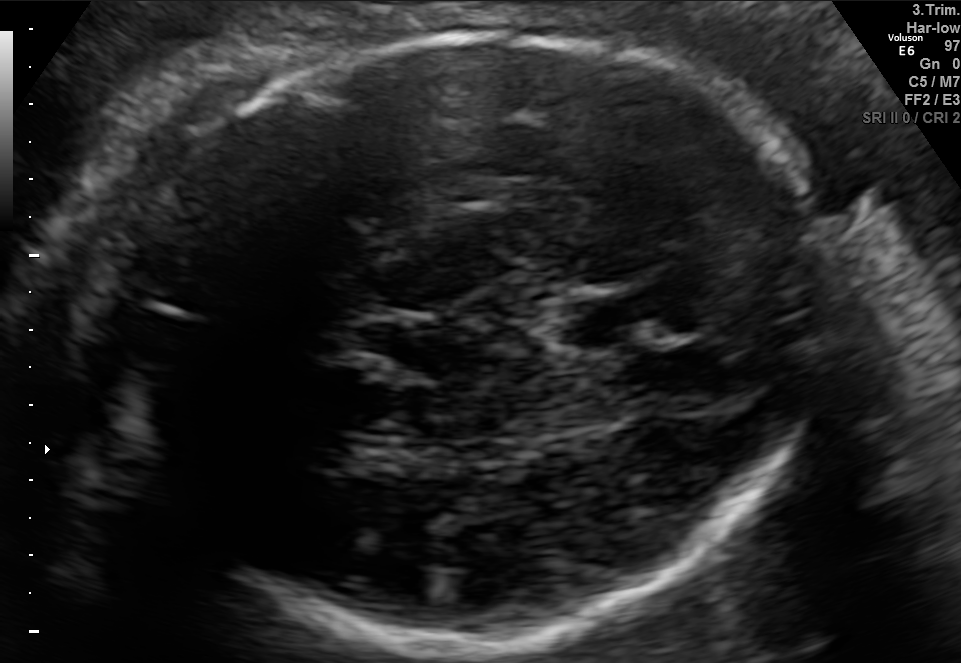
In this fetal brain, trans-thalamic plane, give the bounding box of the cavum septum pellucidum.

[551,279,668,358]